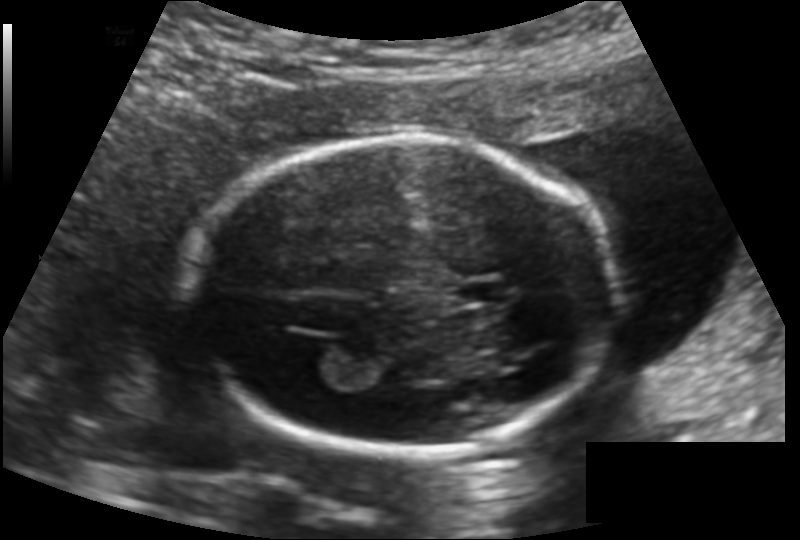
What is the fetal head circumference? Image width is 109.1 mm.

162.7 mm